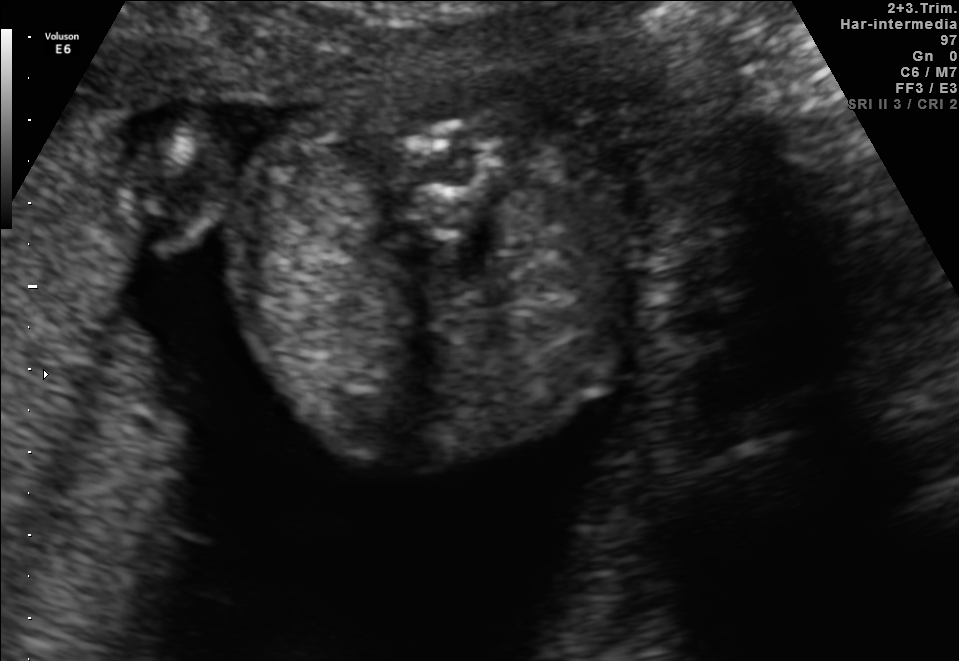
Classify this ultrasound image as one of these — fetal abdomen, fetal brain, fetal femur, fetal thorax, maternal cervix, or other. If it's fetal brain and one of the three standard brain planes (trans-thalamic, trans-cerebellum, trans-ventricular), name which.

Other